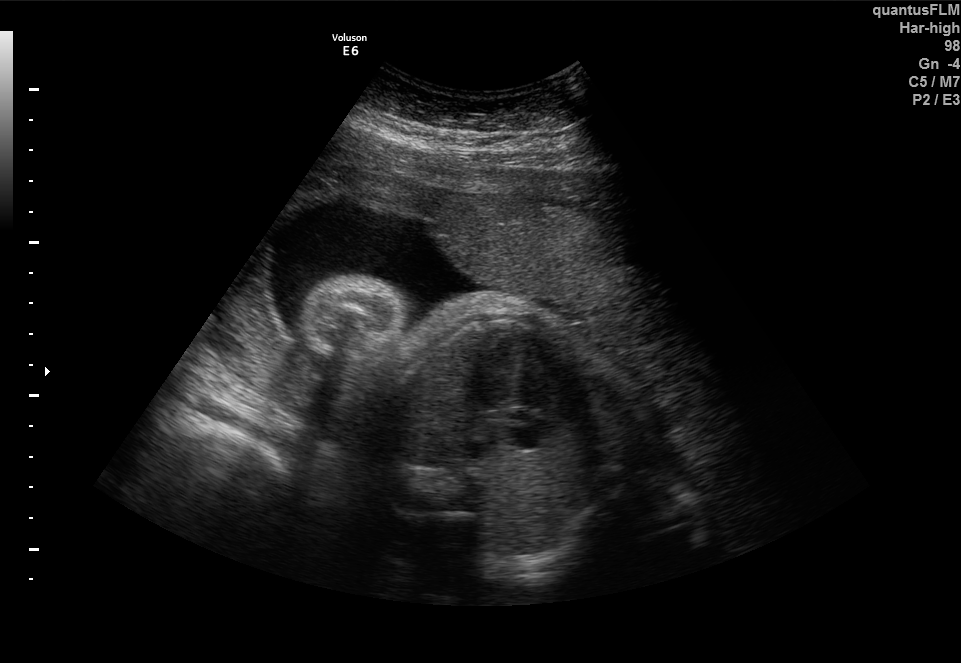
Classify this ultrasound image as one of these — fetal abdomen, fetal brain, fetal femur, fetal thorax, maternal cervix, or other. If it's fetal brain and one of the three standard brain planes (trans-thalamic, trans-cerebellum, trans-ventricular), name which.

Fetal thorax